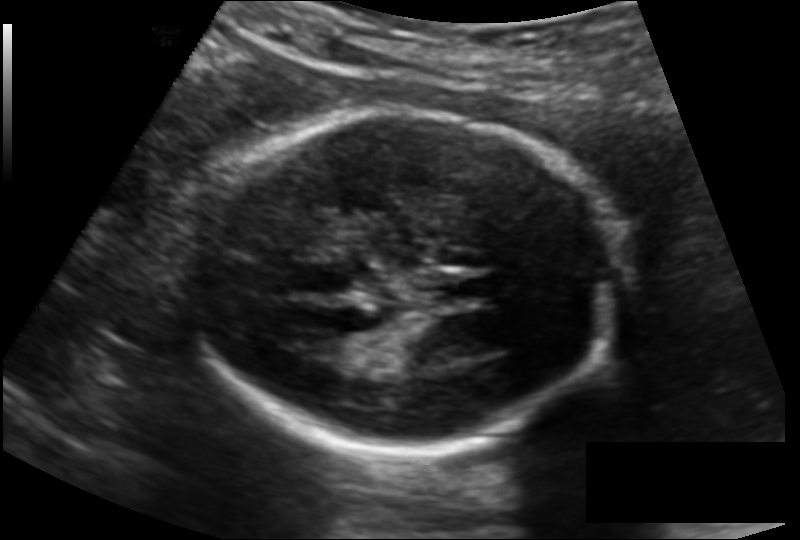
Estimate the fetal head circumference from this 2D ultrasound.

Head circumference: 168.3 mm (image width 107.6 mm).